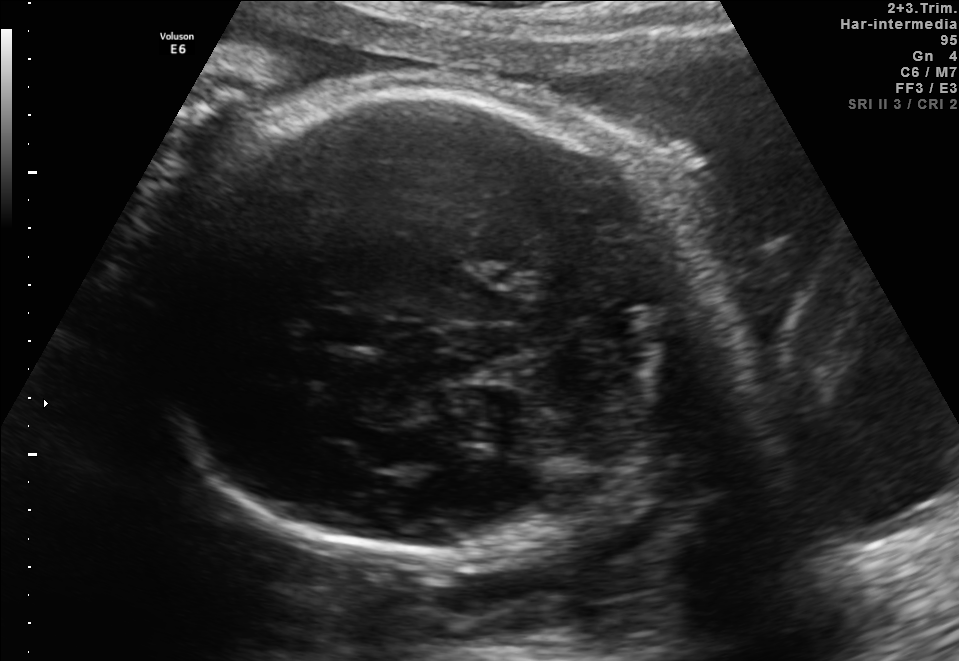
Fetal brain, trans-thalamic plane. Locate the fetal head.

Head: [139,94,700,553]